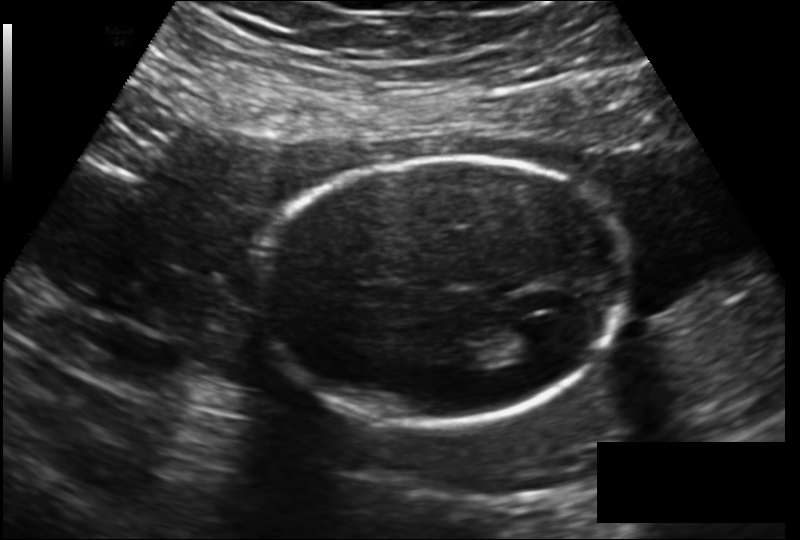
Estimate the fetal head circumference from this 2D ultrasound.

Head circumference: 178.6 mm (image width 137.8 mm).